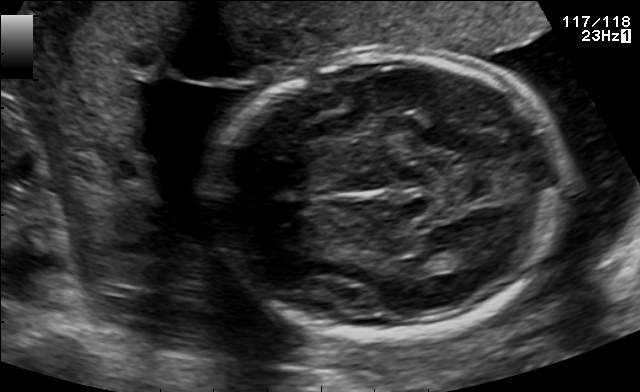
In this fetal brain, trans-thalamic plane, give the bounding box of the lateral ventricle.

[415,242,473,278]